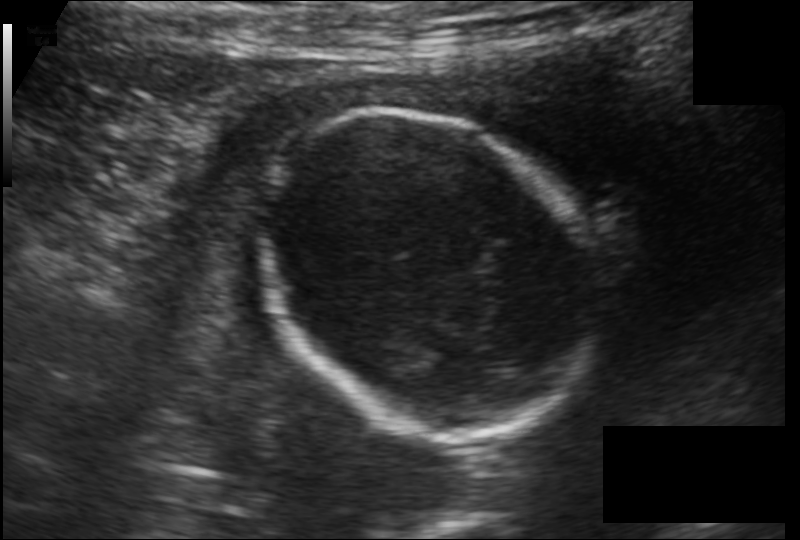
What is the fetal head circumference? Image width is 116.2 mm.

155.6 mm